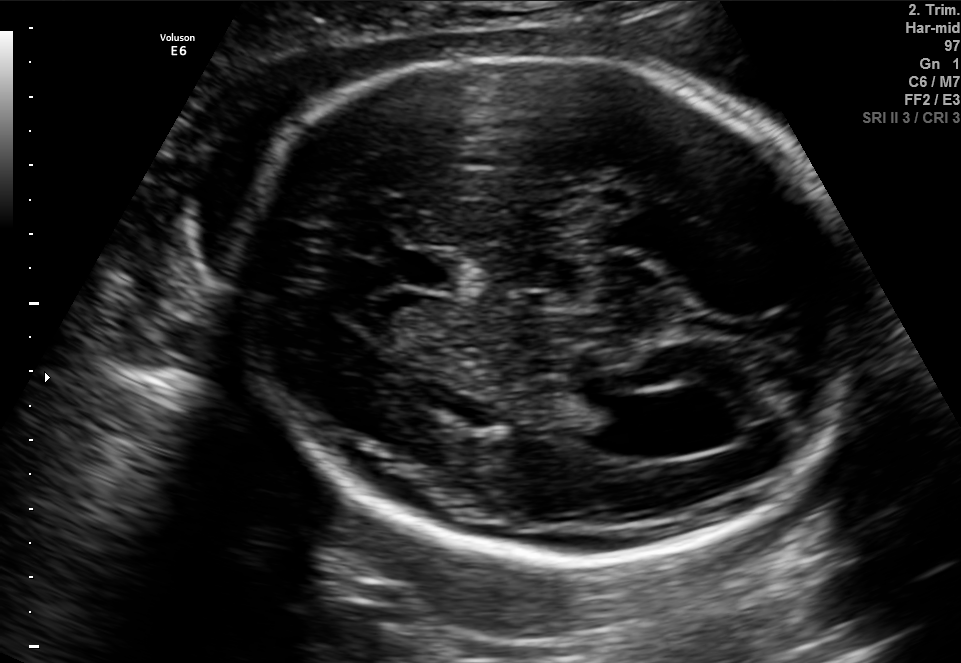
In this fetal brain, trans-ventricular plane, give bounding boxes for the head outline, cavum septum pellucidum (CSP), and lateral ventricle (LV), where visible.

Head: [221,53,870,564]
CSP: [375,244,472,296]
Lateral ventricle: [585,392,678,459]